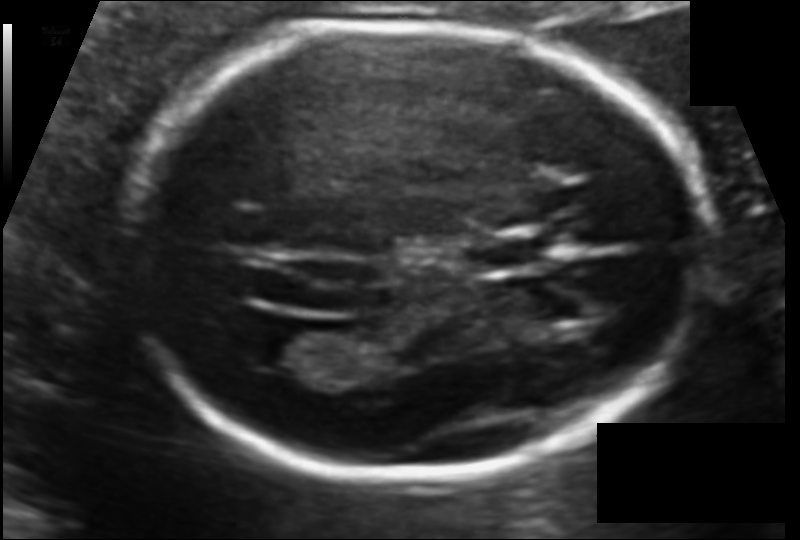
Fetal head ultrasound. Image width: 85.6 mm. Locate the fetal head and, if visible, the cavum septum pellucidum (CSP) and lateral ventricle (LV). Give bounding boxes as [x1,y1,x2,y2].

Head: [124,25,706,476]
CSP: [468,224,552,279]
Lateral ventricle: [249,328,325,371]